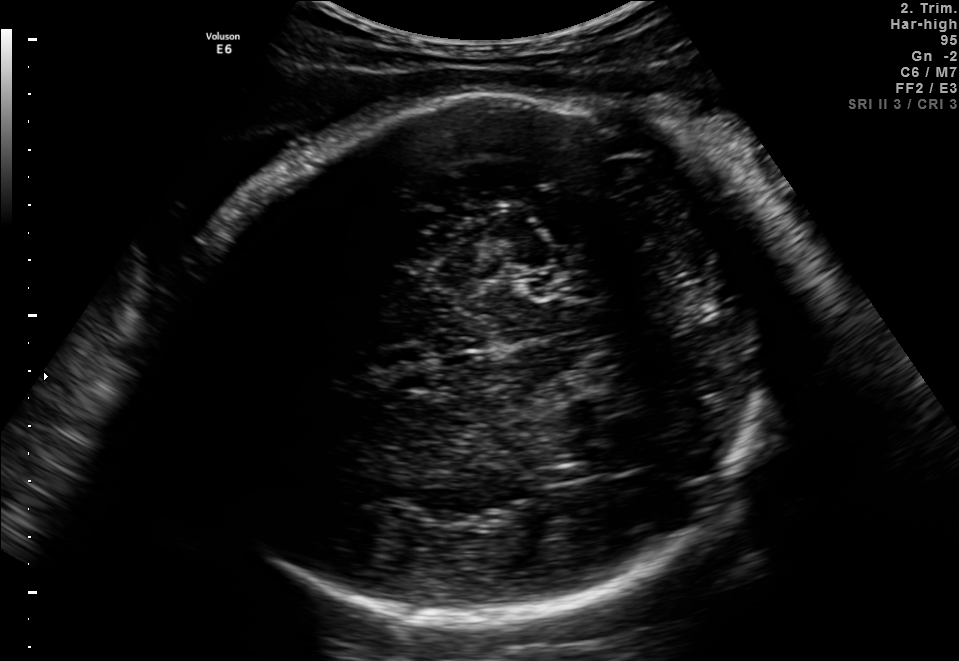
Fetal brain, trans-thalamic plane. Locate the fetal head.

Head: [172,82,797,625]